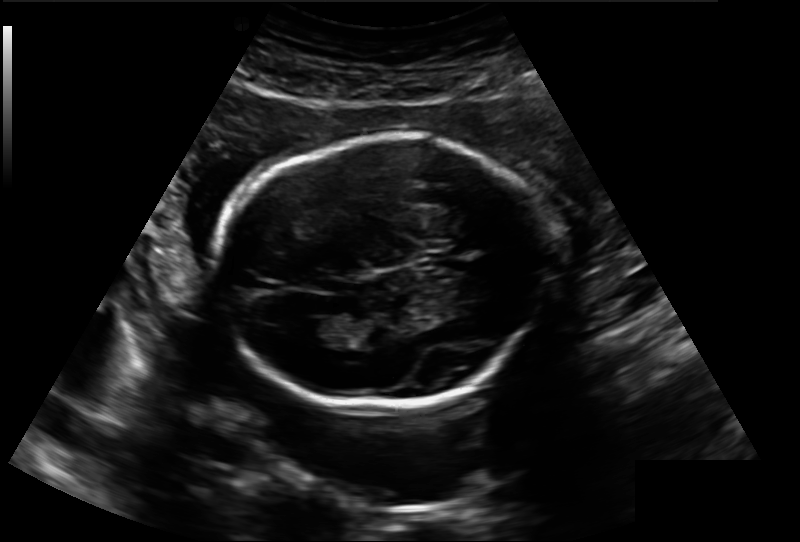
Fetal head ultrasound. Image width: 150.3 mm. Locate the fetal head.

Head: [219,135,542,410]